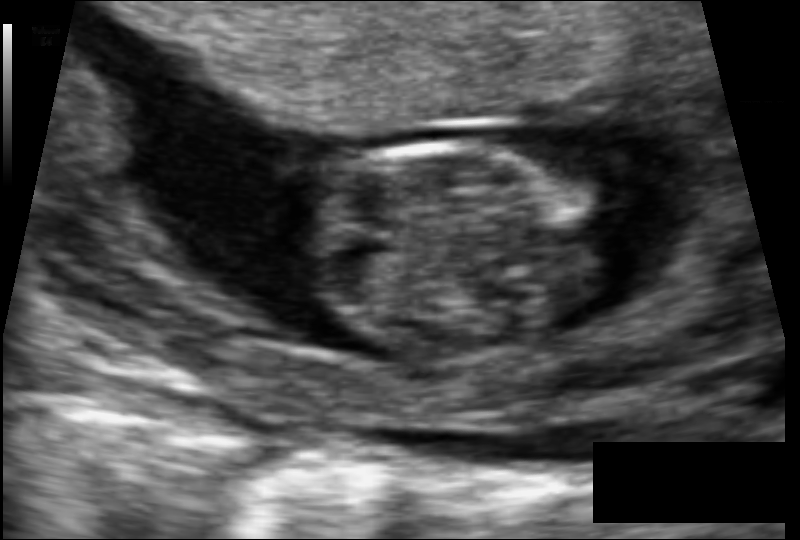
Estimate the fetal head circumference from this 2D ultrasound. Image width: 61.8 mm.

Head circumference: 60.3 mm.